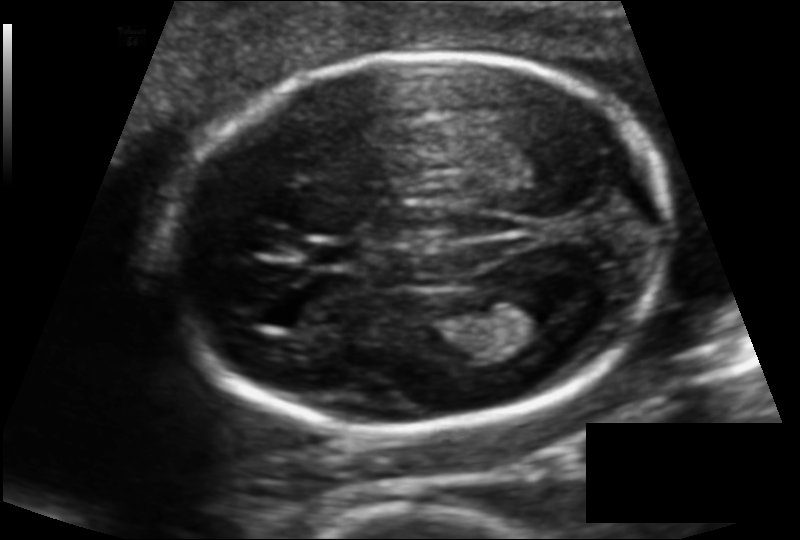
What is the fetal head circumference? Image width is 95.8 mm.

170.8 mm